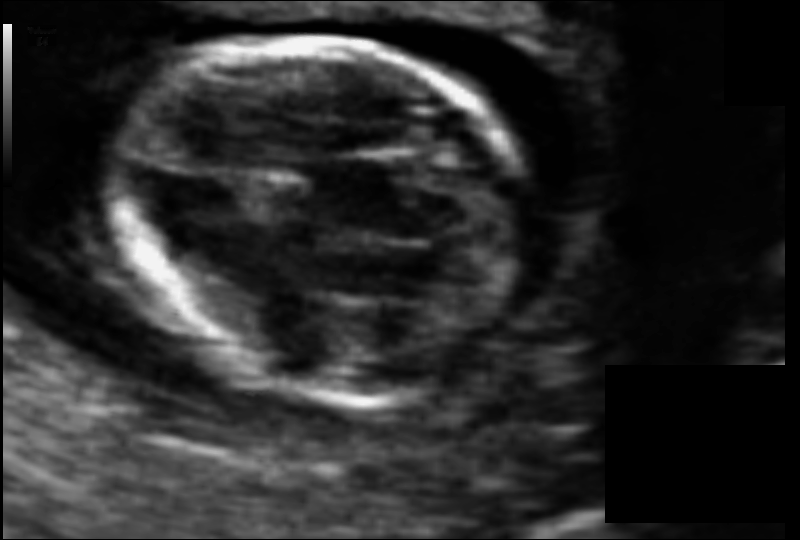
Estimate the fetal head circumference from this 2D ultrasound. Image width: 51.5 mm.

Head circumference: 77.7 mm.